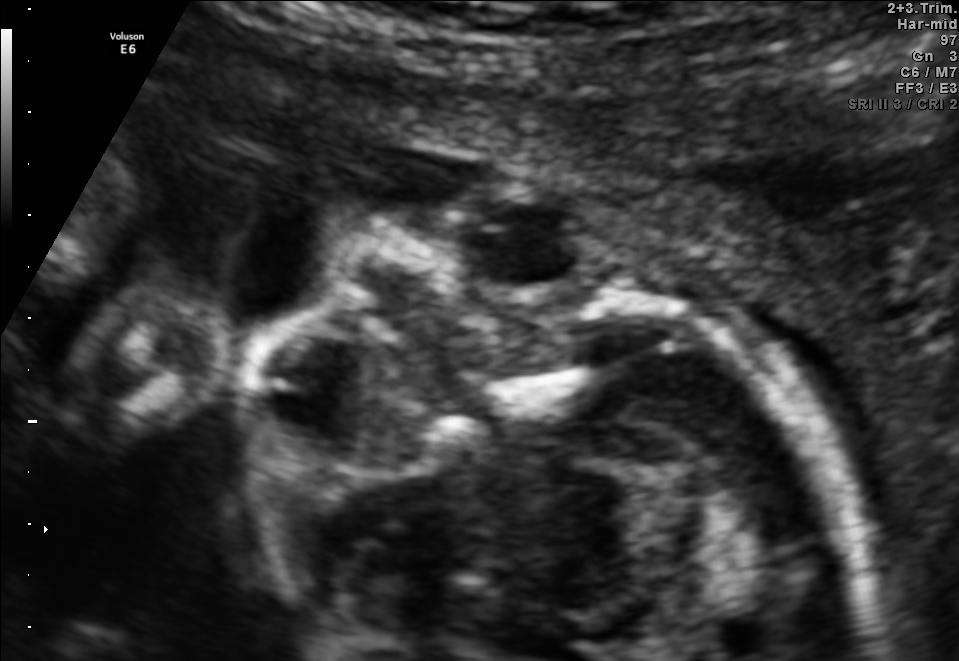
Identify the standard plane in this ultrasound image: fetal abdomen, fetal brain, fetal femur, fetal thorax, maternal cervix, or other. If it's fetal brain and one of the three standard brain planes (trans-thalamic, trans-cerebellum, trans-ventricular), name which.

Other